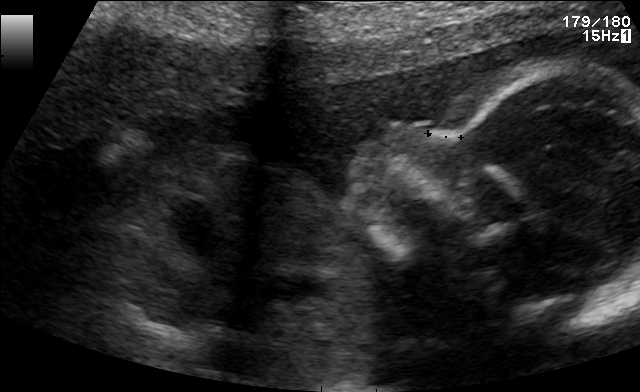
Which standard ultrasound plane is shown: fetal abdomen, fetal brain, fetal femur, fetal thorax, maternal cervix, or other? If it's fetal brain and one of the three standard brain planes (trans-thalamic, trans-cerebellum, trans-ventricular), name which.

Other